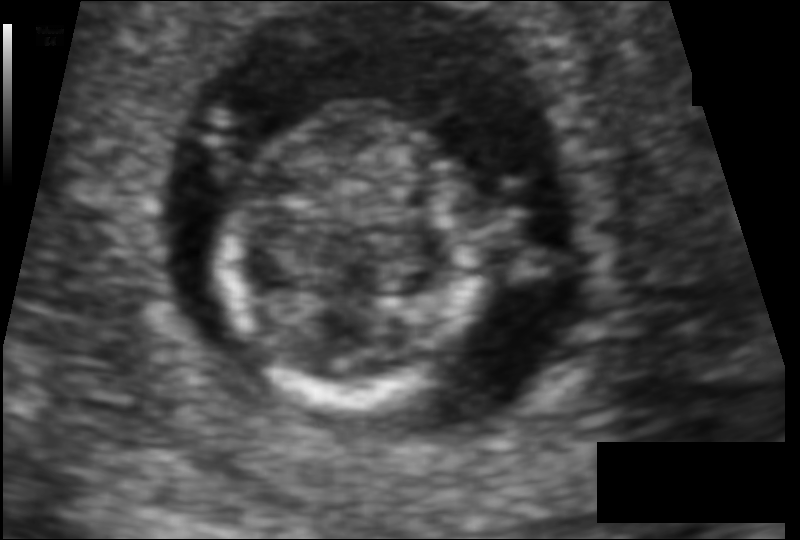
Fetal head ultrasound. Image width: 63.9 mm. Locate the fetal head and, if visible, the cavum septum pellucidum (CSP) and lateral ventricle (LV). Give bounding boxes as [x1,y1,x2,y2].

Head: [220,98,490,419]